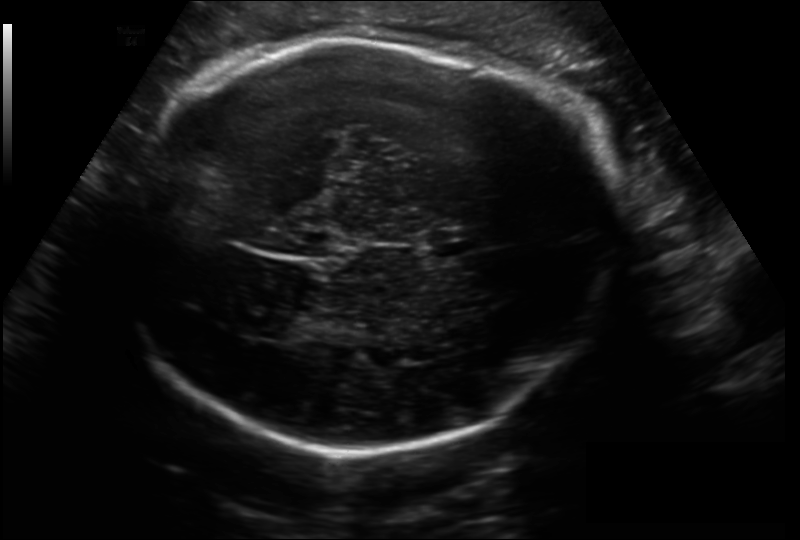
In this fetal head ultrasound, give the bounding box of the fetal head. Image width: 164.9 mm.

[109,40,619,453]